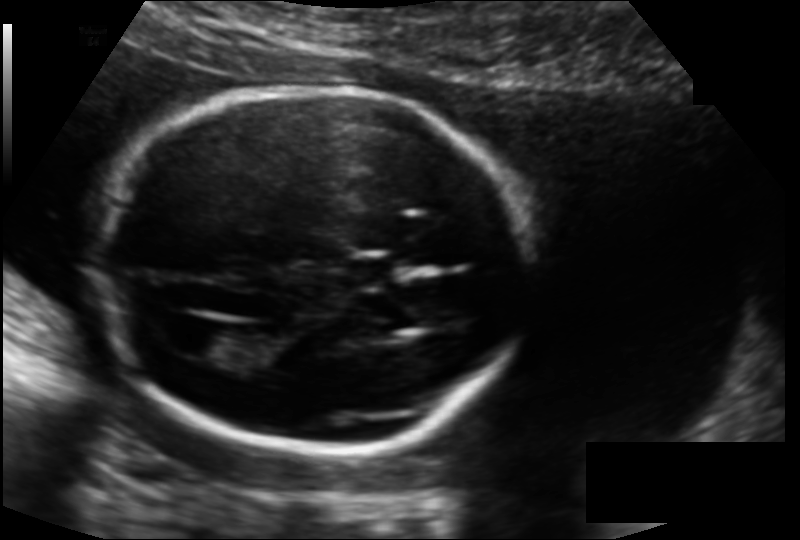
Fetal head ultrasound. Image width: 107.7 mm. Give [x1,y1,x2,y2] bounding boxes for each visible structure among: fetal head, CSP, LV.

Head: [93,86,526,451]
CSP: [345,255,400,287]
Lateral ventricle: [170,318,235,364]